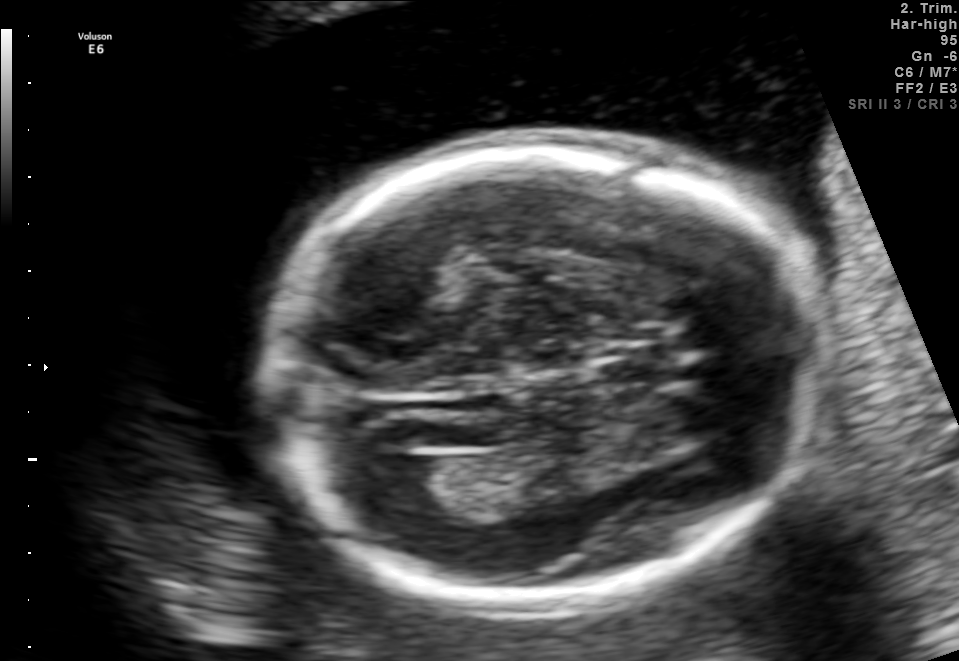
Fetal brain, trans-ventricular plane. Locate the lateral ventricle.

Lateral ventricle: [376,456,452,512]